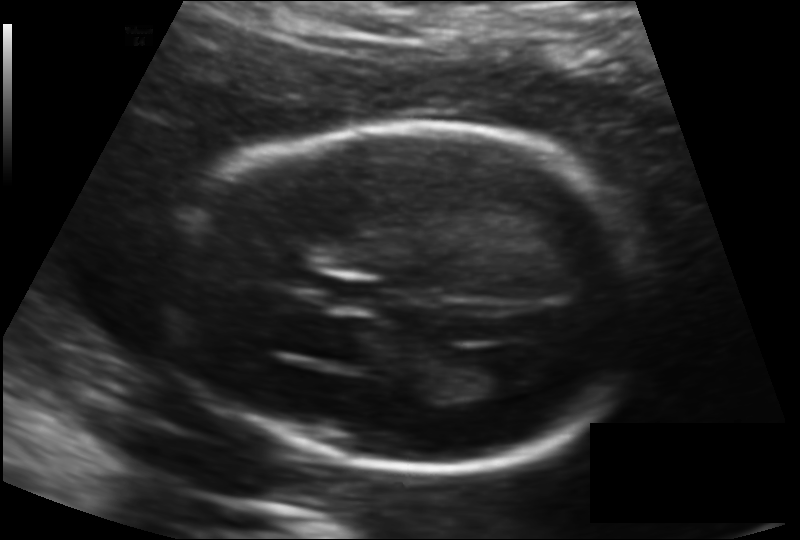
In this fetal head ultrasound, give bounding boxes for the head outline, cavum septum pellucidum (CSP), and lateral ventricle (LV), where visible. Image width: 108.1 mm.

Head: [166,123,649,469]
CSP: [331,278,386,313]
Lateral ventricle: [470,359,521,397]